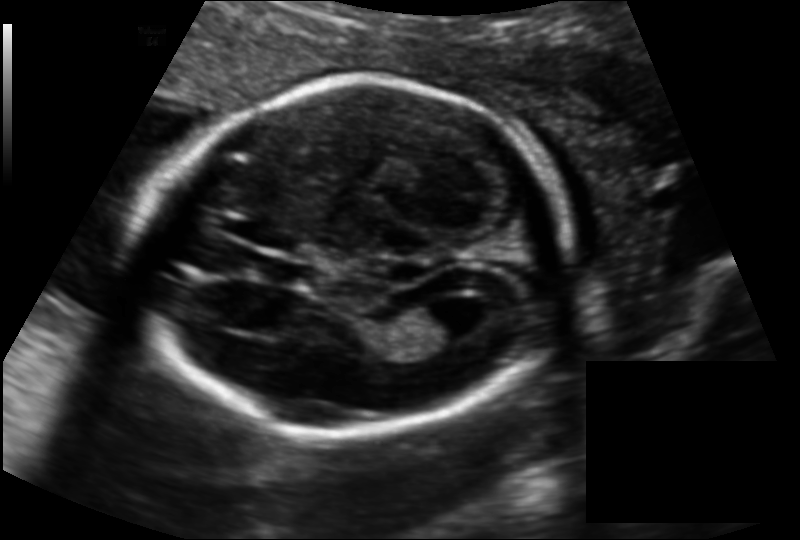
Fetal head ultrasound. Image width: 107.9 mm. Where is the cavum septum pellucidum?

CSP bounding box: [257,252,312,290]